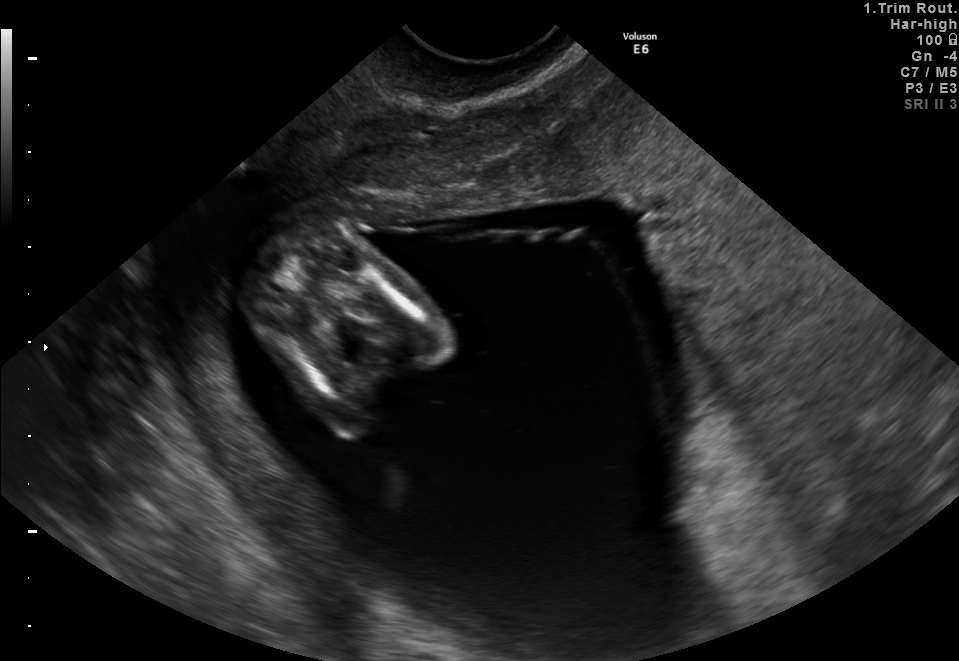
Identify the standard plane in this ultrasound image: fetal abdomen, fetal brain, fetal femur, fetal thorax, maternal cervix, or other. If it's fetal brain and one of the three standard brain planes (trans-thalamic, trans-cerebellum, trans-ventricular), name which.

Maternal cervix